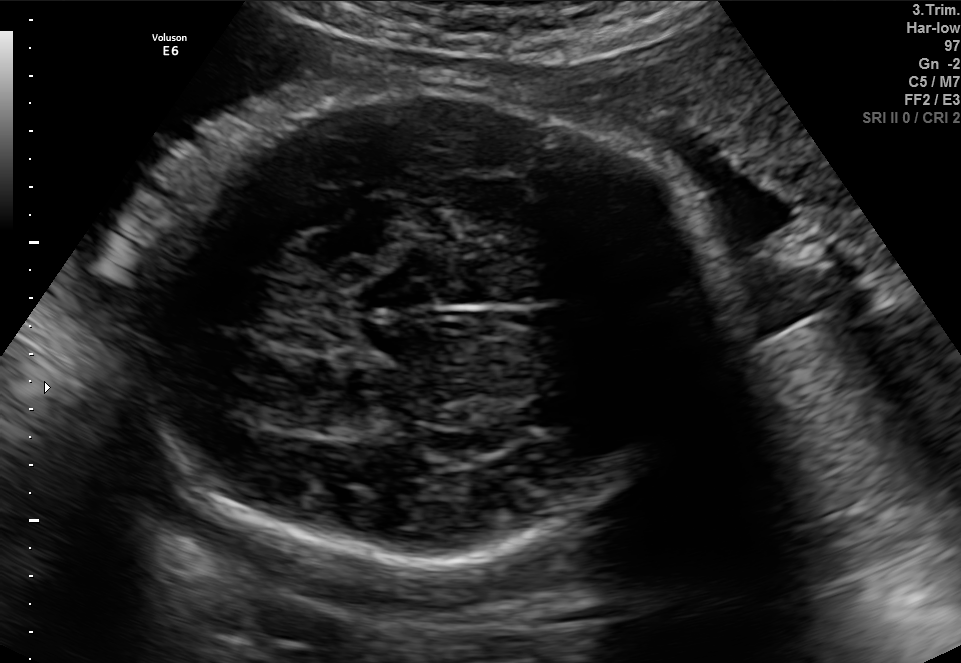
Fetal brain, trans-thalamic plane. Where is the fetal head?

Head bounding box: [118,88,723,565]